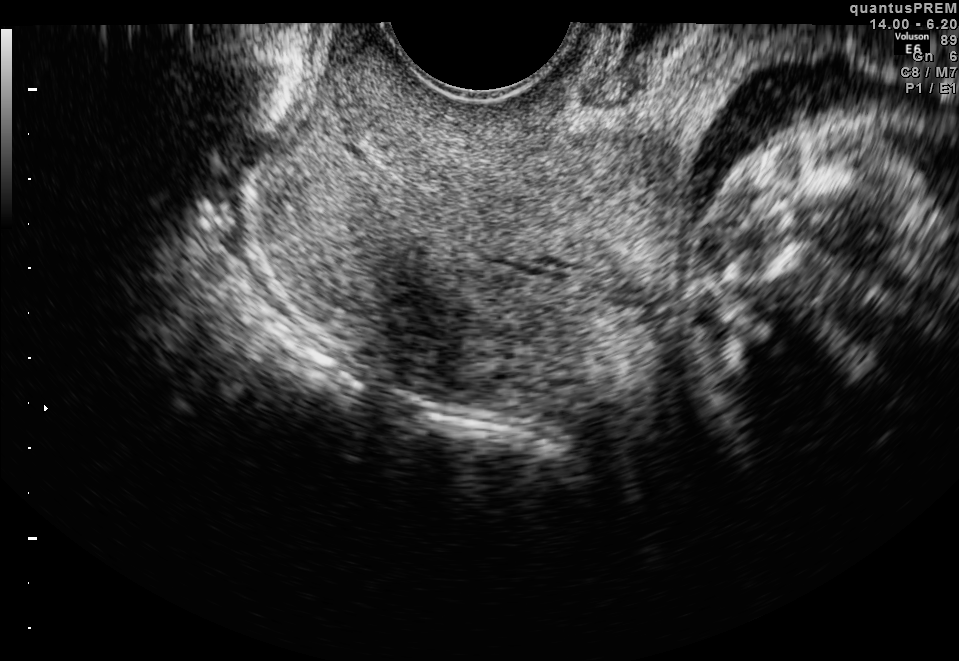
Classify this ultrasound image as one of these — fetal abdomen, fetal brain, fetal femur, fetal thorax, maternal cervix, or other. If it's fetal brain and one of the three standard brain planes (trans-thalamic, trans-cerebellum, trans-ventricular), name which.

Maternal cervix